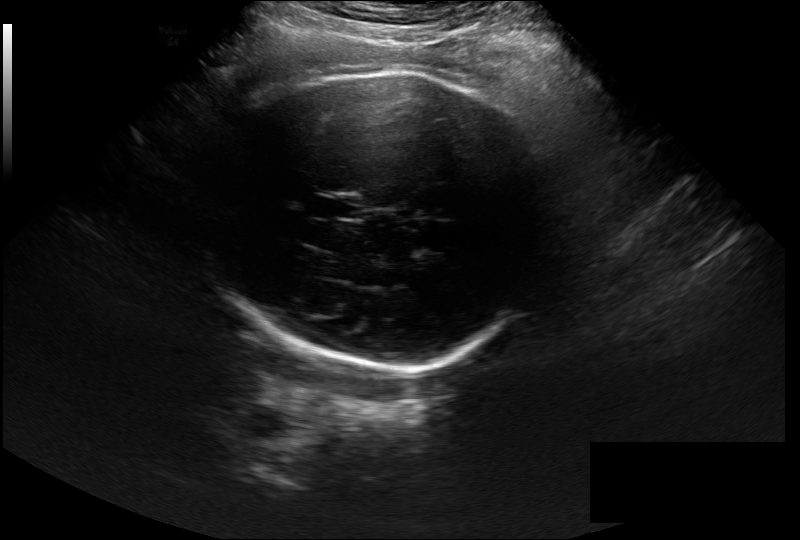
In this fetal head ultrasound, give the bounding box of the cavum septum pellucidum. Image width: 237.6 mm.

[317,192,363,221]